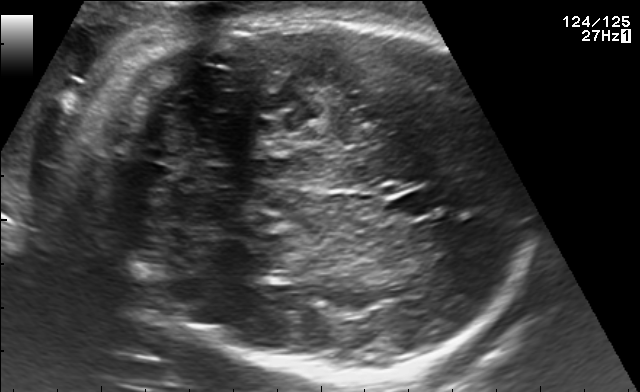
Fetal brain, trans-cerebellum plane. Where is the fetal head?

Head bounding box: [113,16,519,387]